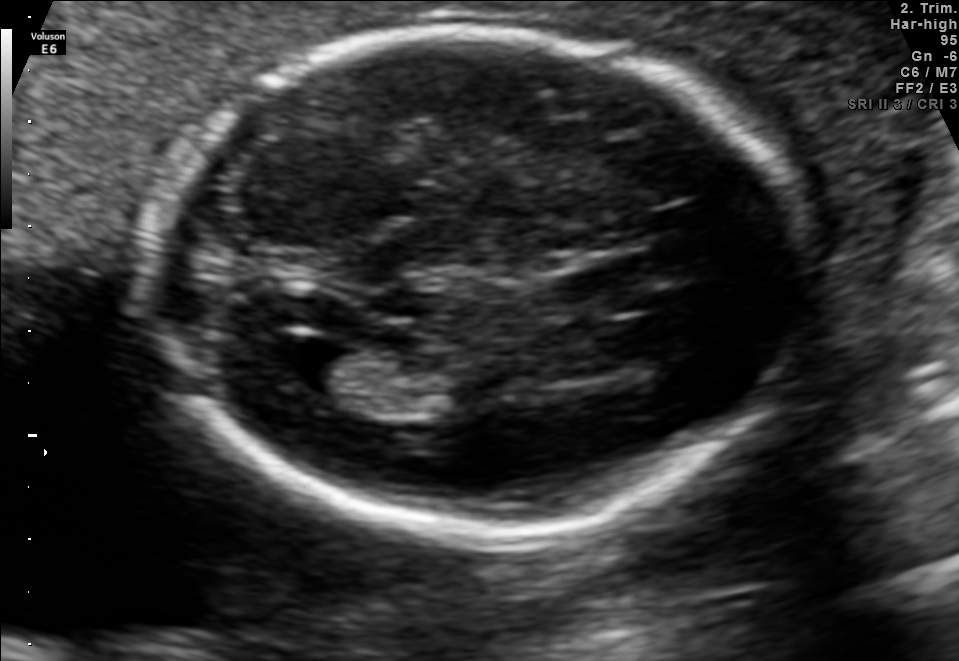
Fetal brain, trans-ventricular plane. Give [x1,y1,x2,y2] bounding boxes for each visible structure among: fetal head, CSP, LV.

Head: [146,23,813,542]
CSP: [520,258,618,320]
Lateral ventricle: [249,314,361,403]